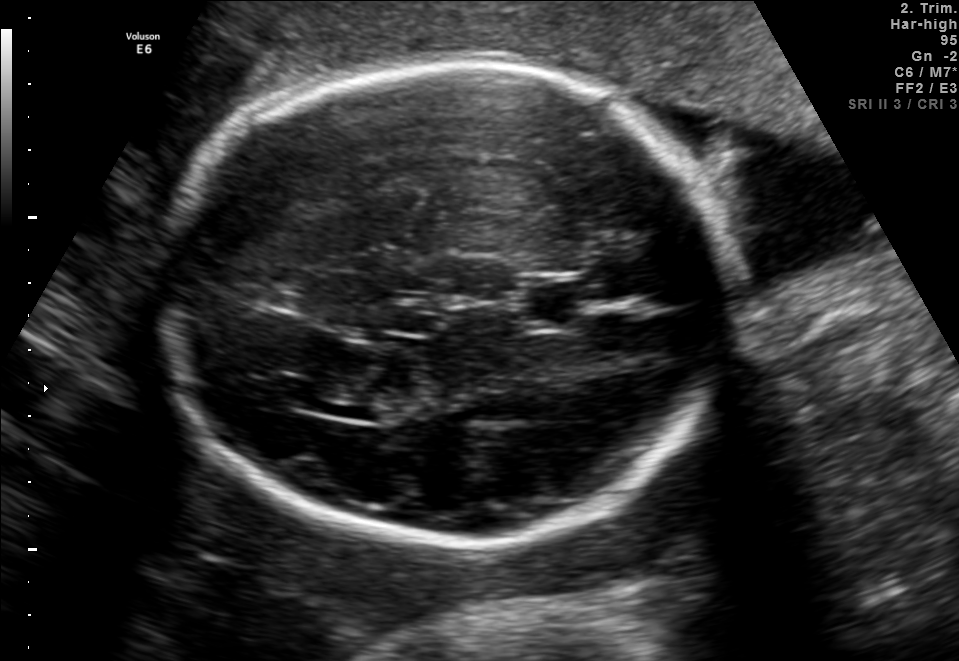
Identify the standard plane in this ultrasound image: fetal abdomen, fetal brain, fetal femur, fetal thorax, maternal cervix, or other. If it's fetal brain and one of the three standard brain planes (trans-thalamic, trans-cerebellum, trans-ventricular), name which.

Fetal brain (trans-thalamic plane)